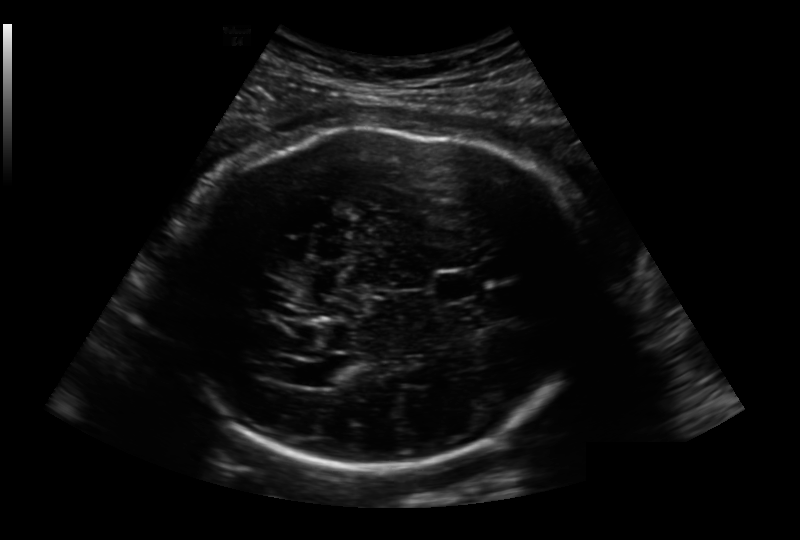
In this fetal head ultrasound, give the bounding box of the lateral ventricle. Image width: 188.6 mm.

[310,364,352,386]